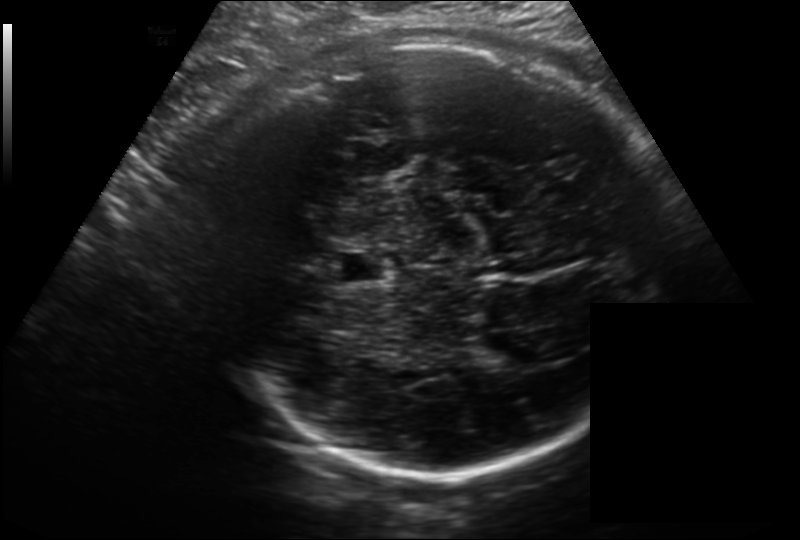
In this fetal head ultrasound, give the bounding box of the lateral ventricle. Image width: 171.5 mm.

[473,332,535,371]